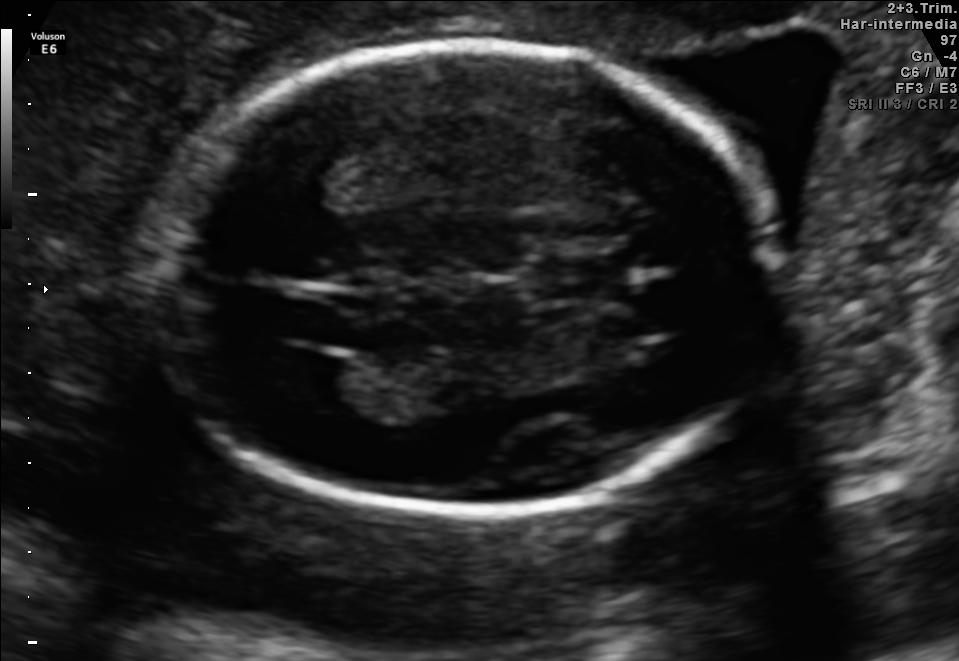
In this fetal brain, trans-ventricular plane, give the bounding box of the fetal head.

[144,37,797,520]